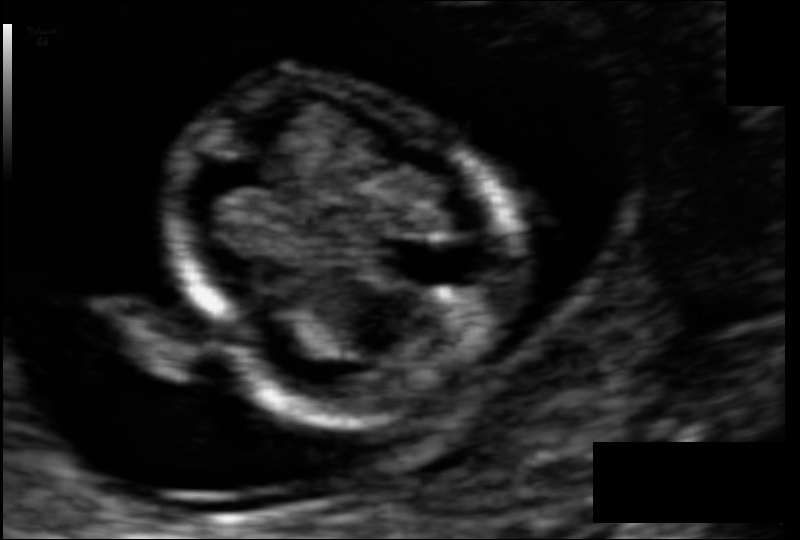
In this fetal head ultrasound, give the bounding box of the fetal head. Image width: 47.3 mm.

[165,75,513,416]